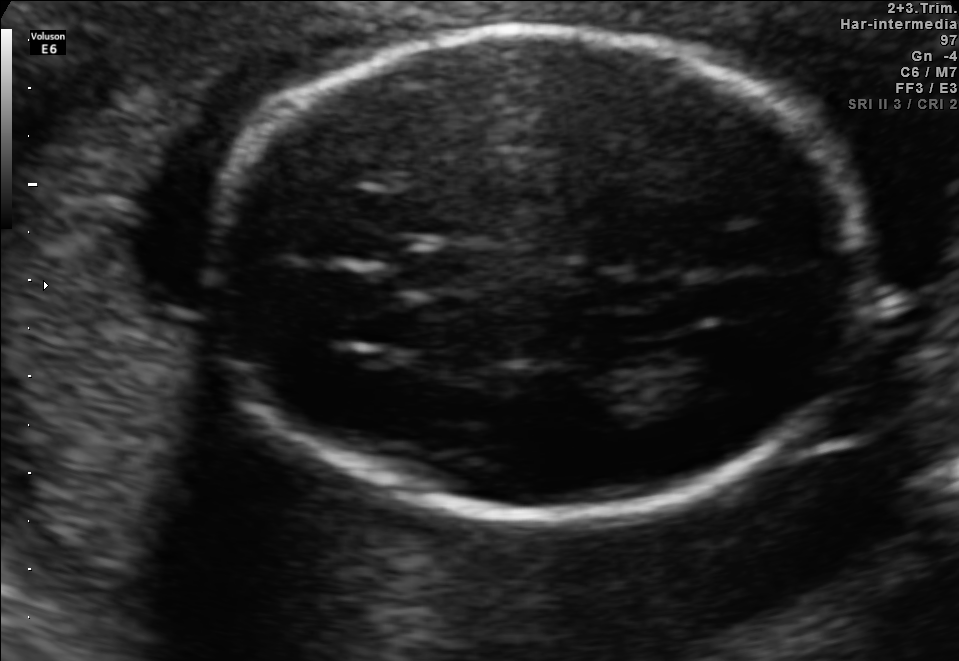
Fetal brain, trans-thalamic plane. Locate the fetal head and, if visible, the cavum septum pellucidum (CSP) and lateral ventricle (LV). Give bounding boxes as [x1,y1,x2,y2].

Head: [211,31,862,516]
CSP: [398,246,483,295]